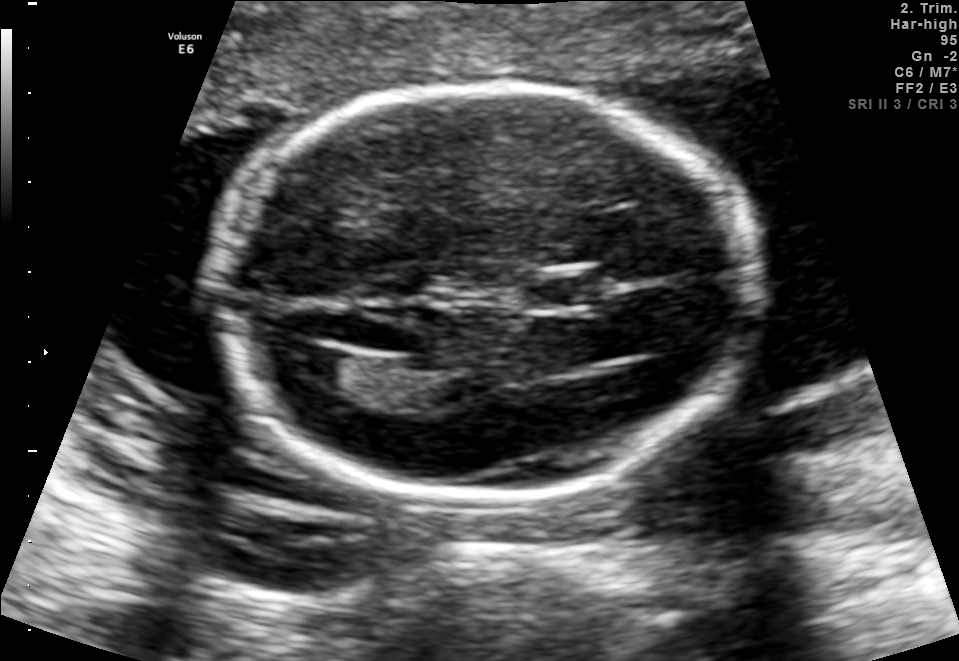
Fetal brain, trans-ventricular plane. Where is the lateral ventricle?

Lateral ventricle bounding box: [276,341,358,391]